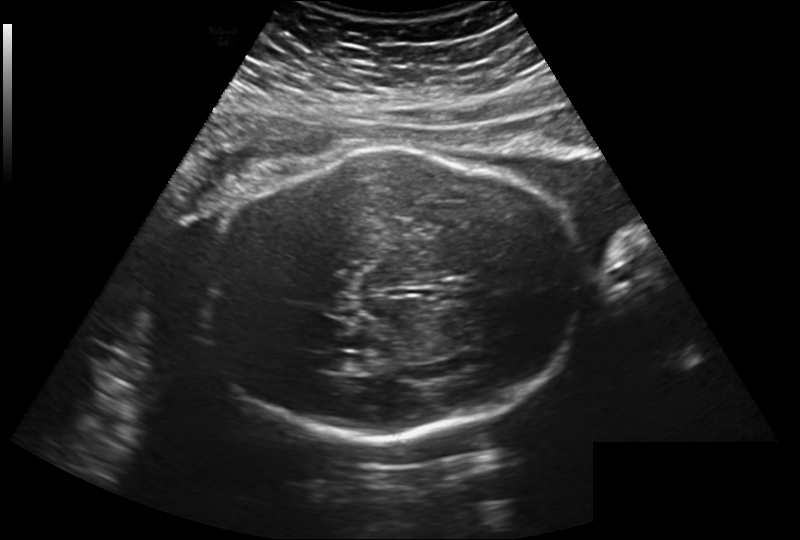
In this fetal head ultrasound, give the bounding box of the lateral ventricle. Image width: 208.3 mm.

[326,352,364,373]